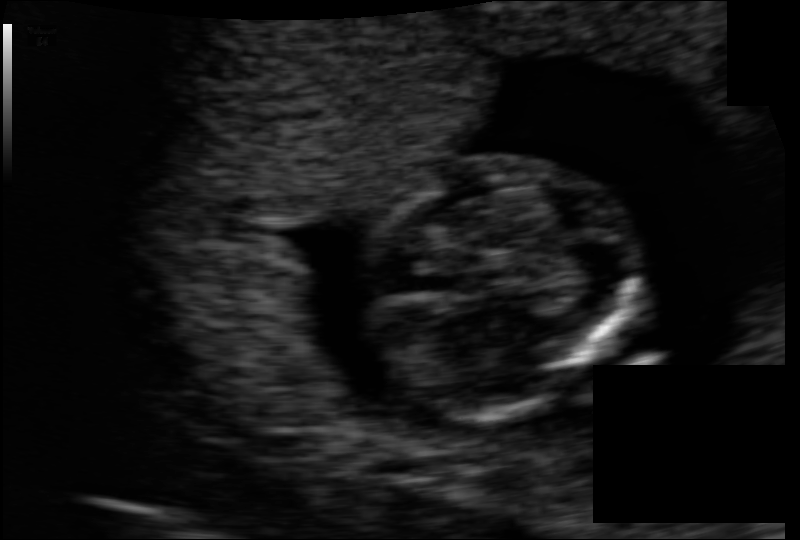
Estimate the fetal head circumference from this 2D ultrasound.

Head circumference: 71.9 mm (image width 66.6 mm).